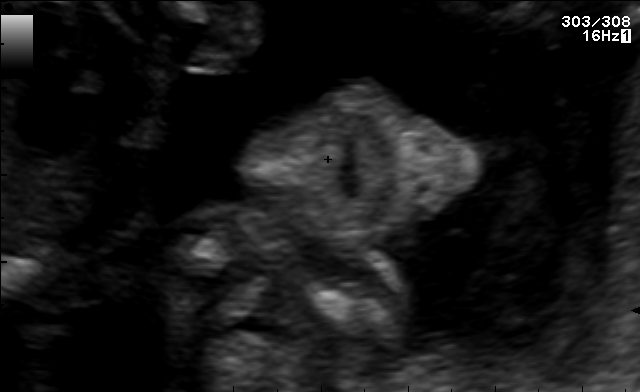
Identify the standard plane in this ultrasound image: fetal abdomen, fetal brain, fetal femur, fetal thorax, maternal cervix, or other. If it's fetal brain and one of the three standard brain planes (trans-thalamic, trans-cerebellum, trans-ventricular), name which.

Other